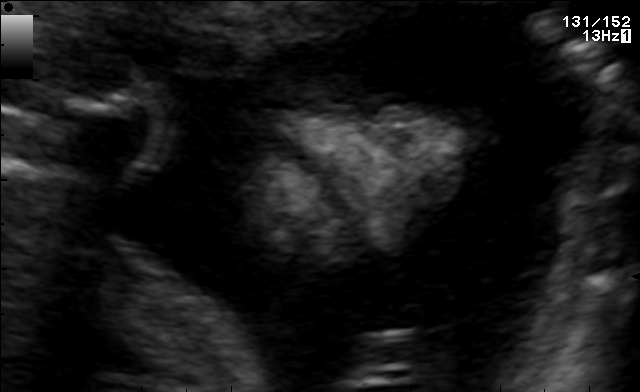
Which standard ultrasound plane is shown: fetal abdomen, fetal brain, fetal femur, fetal thorax, maternal cervix, or other? If it's fetal brain and one of the three standard brain planes (trans-thalamic, trans-cerebellum, trans-ventricular), name which.

Other